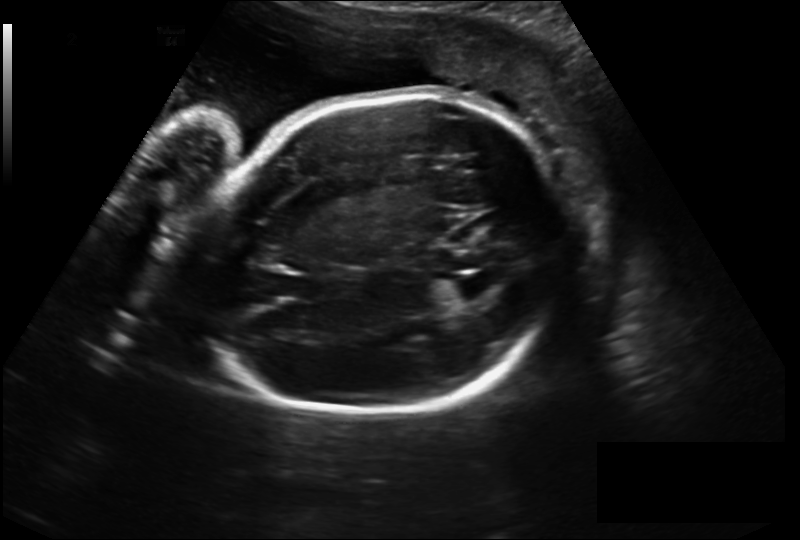
Fetal head ultrasound. Image width: 184.2 mm. Where is the lateral ventricle?

Lateral ventricle bounding box: [449,267,501,306]